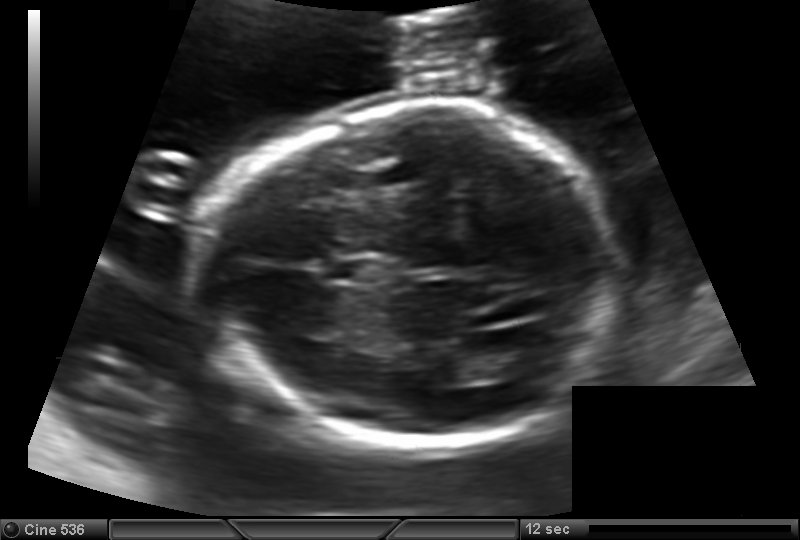
In this fetal head ultrasound, give the bounding box of the cavum septum pellucidum. Image width: 115.2 mm.

[335,259,379,282]